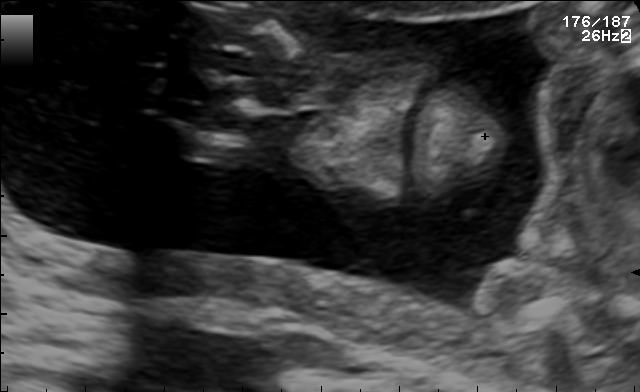
Which standard ultrasound plane is shown: fetal abdomen, fetal brain, fetal femur, fetal thorax, maternal cervix, or other? If it's fetal brain and one of the three standard brain planes (trans-thalamic, trans-cerebellum, trans-ventricular), name which.

Other